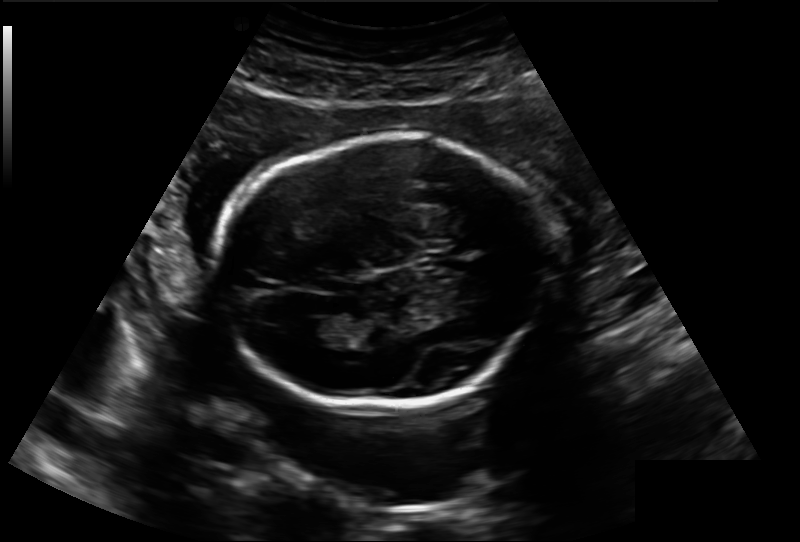
In this fetal head ultrasound, give the bounding box of the fetal head. Image width: 150.3 mm.

[219,135,542,410]